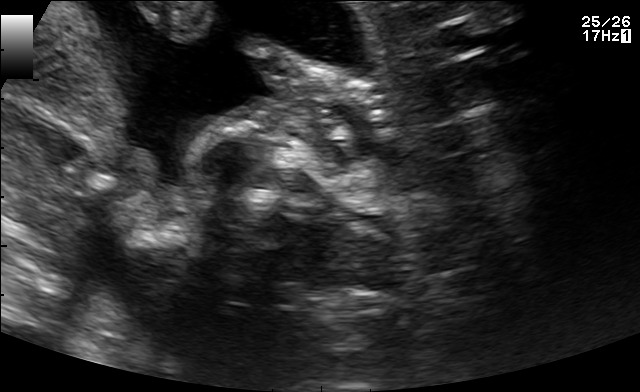
This is a 2D ultrasound frame. Does it show fetal abdomen, fetal brain, fetal femur, fetal thorax, maternal cervix, or other? If it's fetal brain and one of the three standard brain planes (trans-thalamic, trans-cerebellum, trans-ventricular), name which.

Other